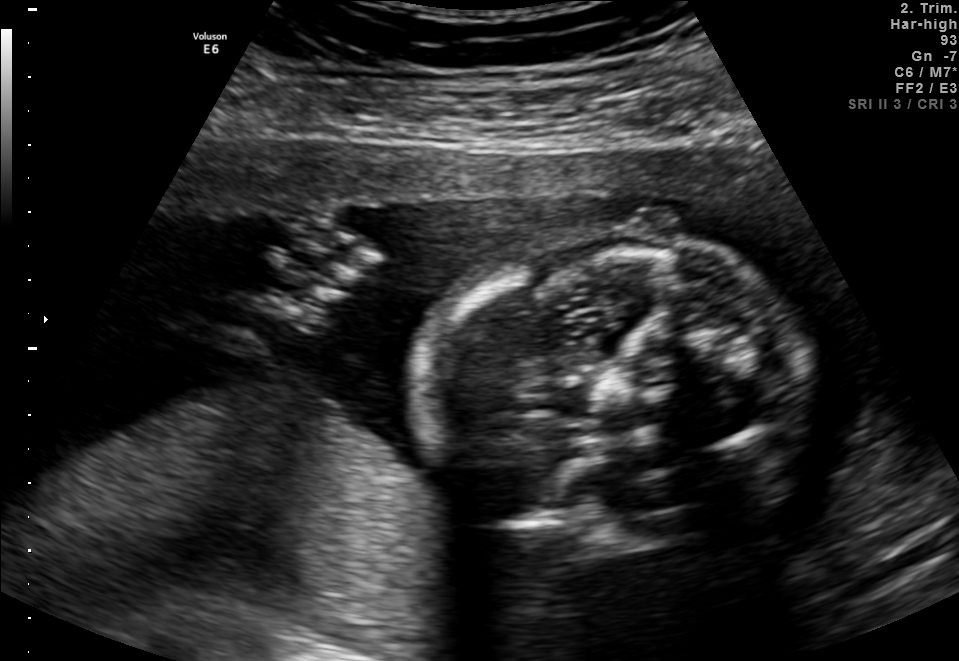
Identify the standard plane in this ultrasound image: fetal abdomen, fetal brain, fetal femur, fetal thorax, maternal cervix, or other. If it's fetal brain and one of the three standard brain planes (trans-thalamic, trans-cerebellum, trans-ventricular), name which.

Fetal brain